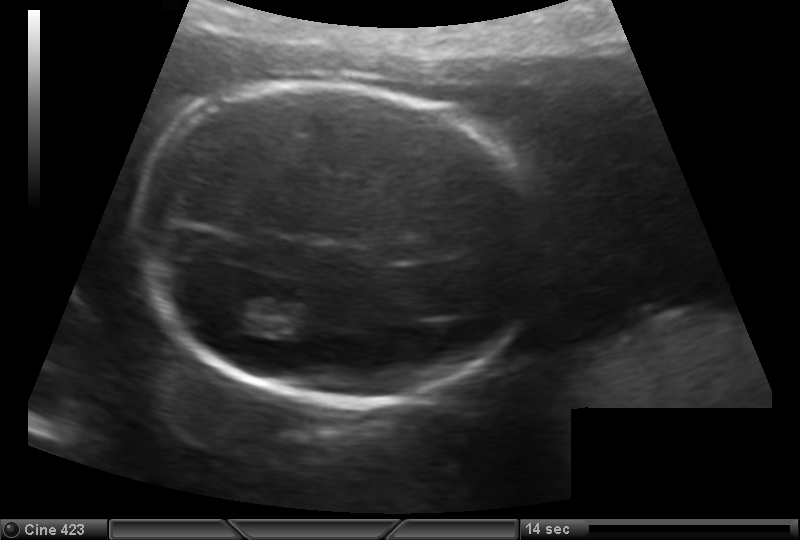
In this fetal head ultrasound, give the bounding box of the lateral ventricle. Image width: 117.9 mm.

[216,290,274,334]